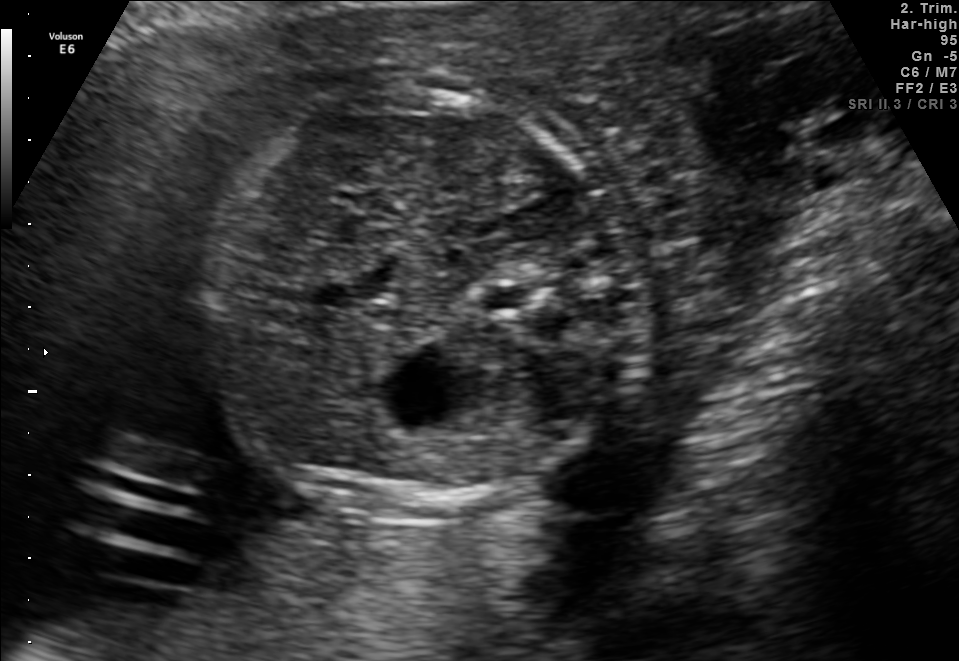
Identify the standard plane in this ultrasound image: fetal abdomen, fetal brain, fetal femur, fetal thorax, maternal cervix, or other. If it's fetal brain and one of the three standard brain planes (trans-thalamic, trans-cerebellum, trans-ventricular), name which.

Fetal abdomen